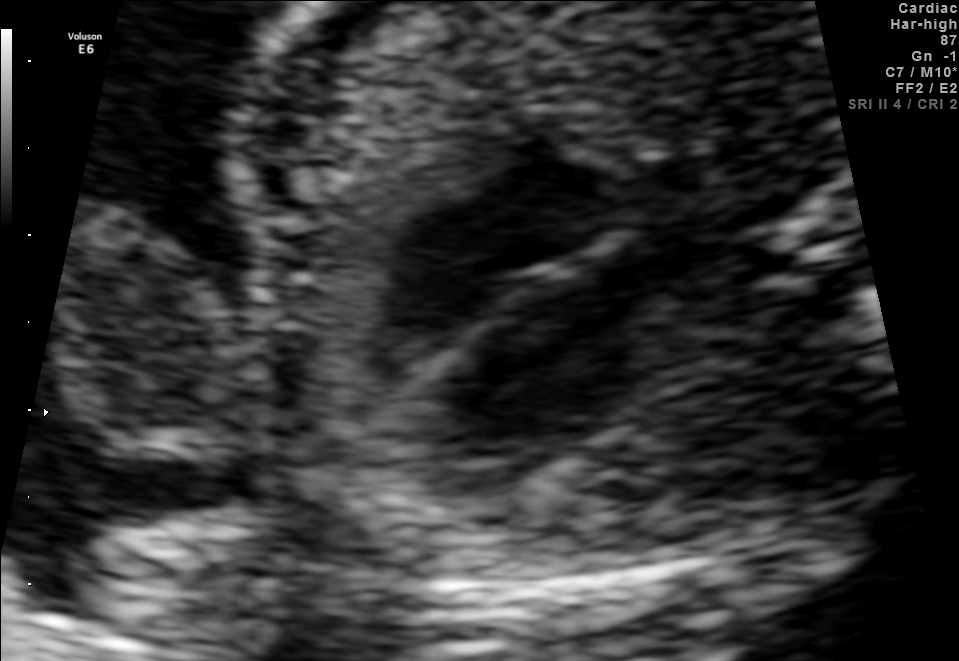
Identify the standard plane in this ultrasound image: fetal abdomen, fetal brain, fetal femur, fetal thorax, maternal cervix, or other. If it's fetal brain and one of the three standard brain planes (trans-thalamic, trans-cerebellum, trans-ventricular), name which.

Fetal thorax